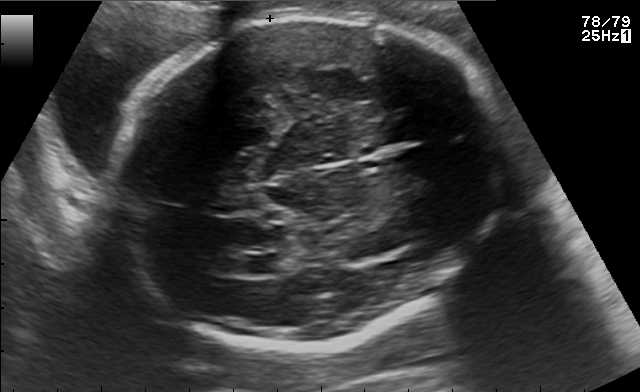
In this fetal brain, trans-ventricular plane, give the bounding box of the fetal head.

[113,13,518,354]